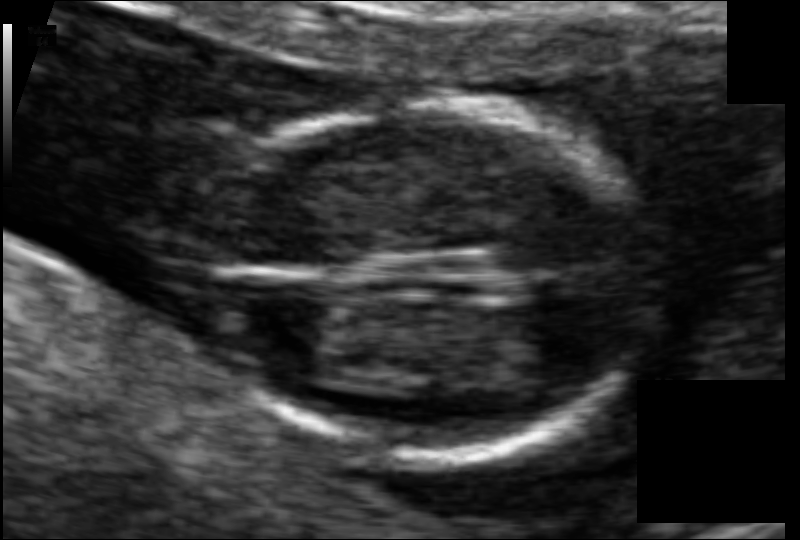
In this fetal head ultrasound, give the bounding box of the fetal head. Image width: 51.8 mm.

[194,103,656,460]